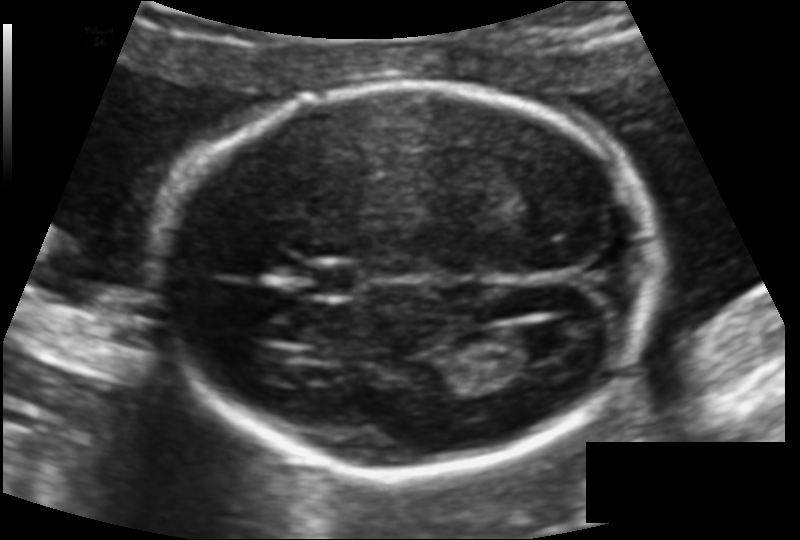
What is the fetal head circumference? Image width is 93.9 mm.

169.6 mm